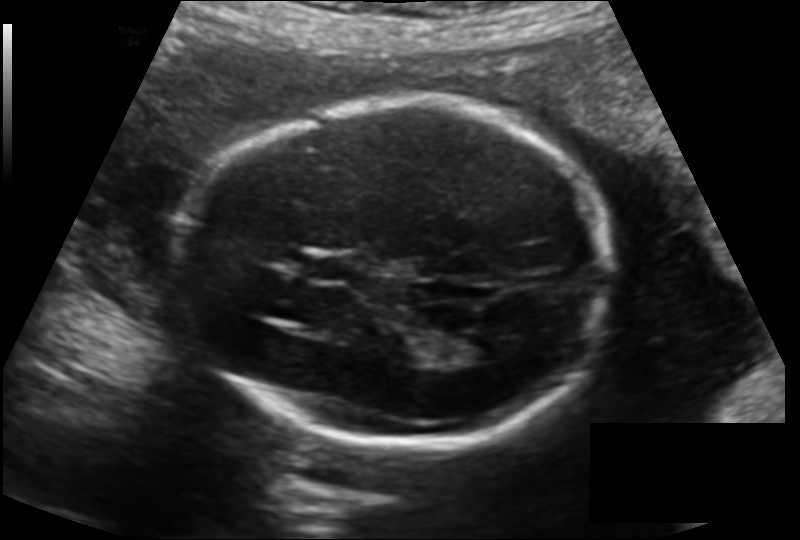
From this fetal ultrasound, estimate the head circumference (image width 115.3 mm).

Head circumference: 180.7 mm.